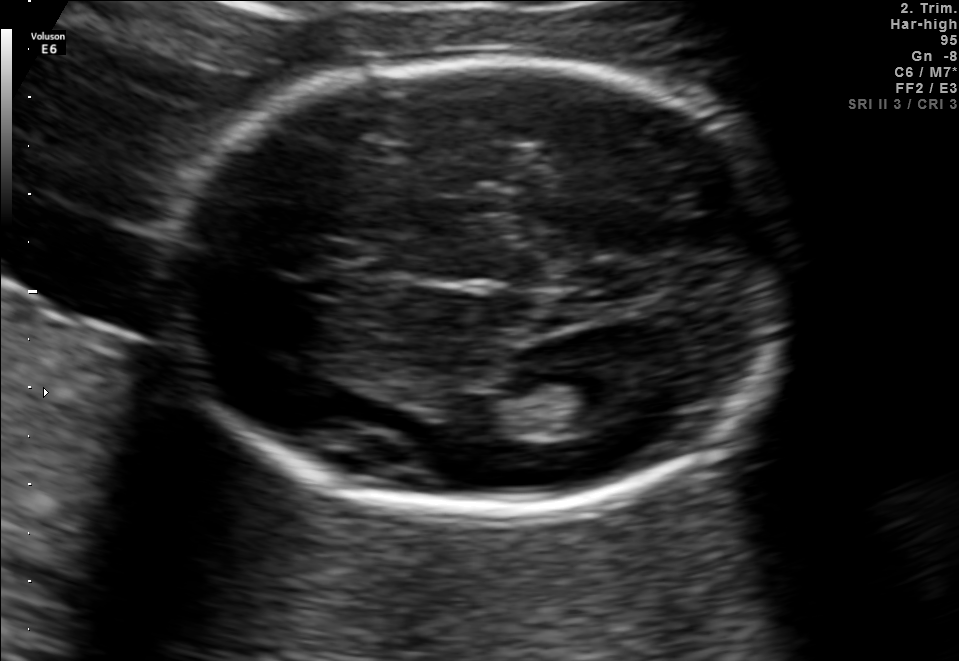
Classify this ultrasound image as one of these — fetal abdomen, fetal brain, fetal femur, fetal thorax, maternal cervix, or other. If it's fetal brain and one of the three standard brain planes (trans-thalamic, trans-cerebellum, trans-ventricular), name which.

Fetal brain (trans-thalamic plane)